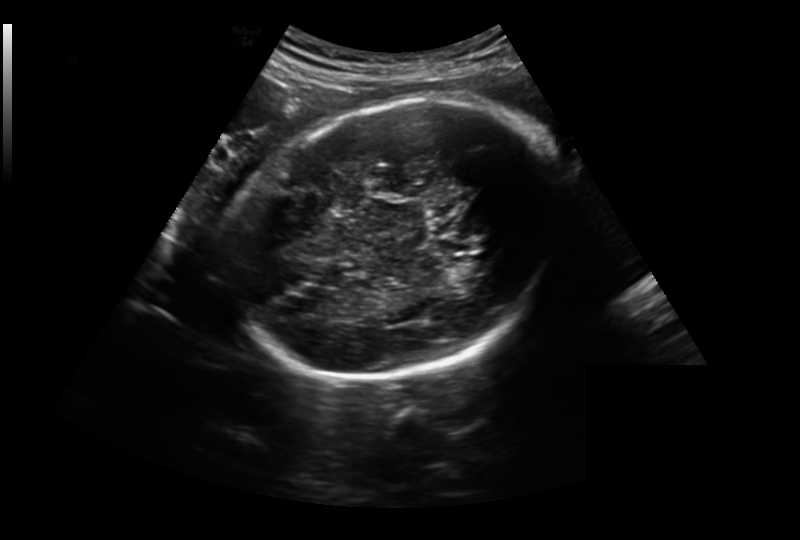
Measure the fetal head circumference shown in this ultrasound image. Image width: 206.9 mm.

Head circumference: 263.0 mm.